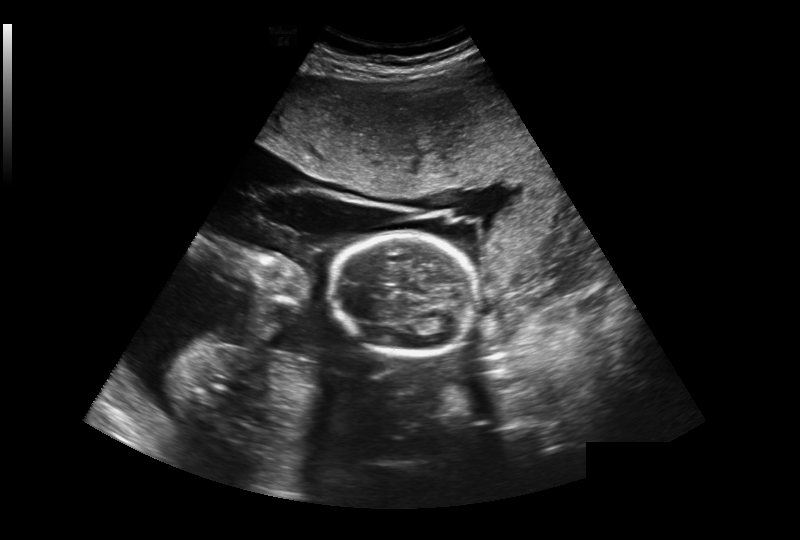
In this fetal head ultrasound, give the bounding box of the lateral ventricle. Image width: 314.6 mm.

[434,318,456,331]